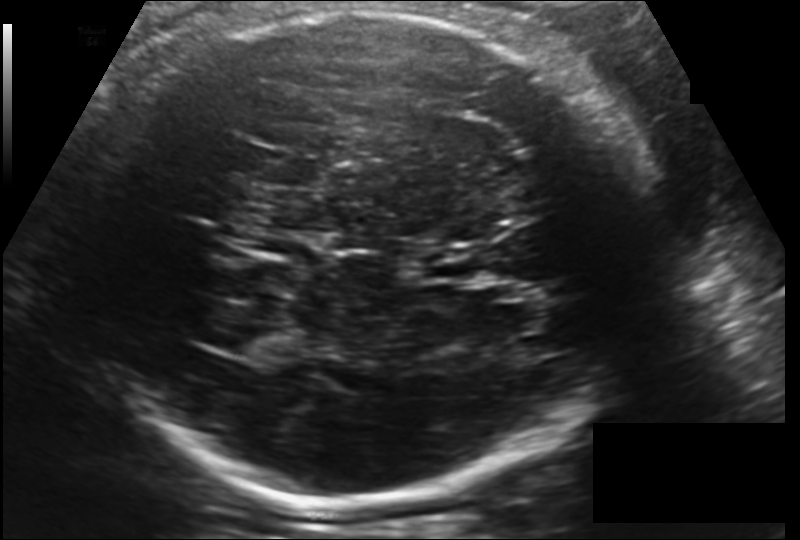
Fetal head ultrasound. Image width: 145.0 mm. Where is the fetal head?

Head bounding box: [86,8,642,506]